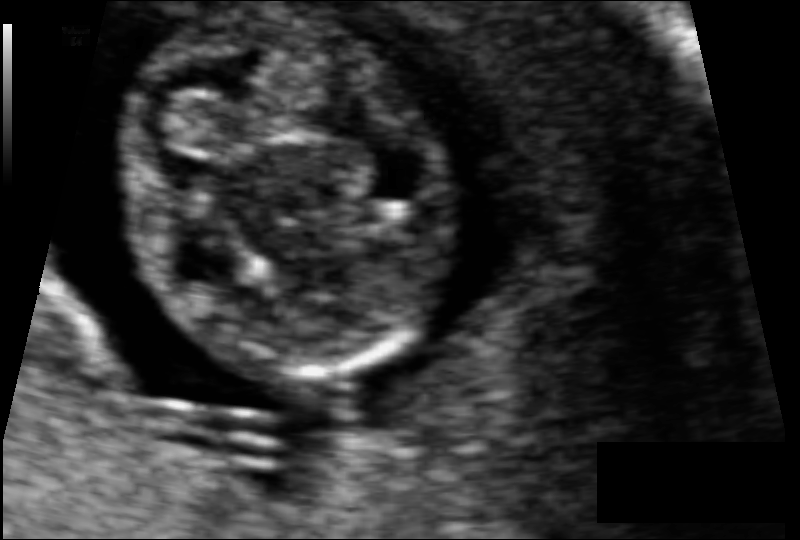
Fetal head ultrasound. Image width: 49.6 mm. Give [x1,y1,x2,y2] bounding boxes for each visible structure among: fetal head, CSP, LV.

Head: [118,5,450,382]